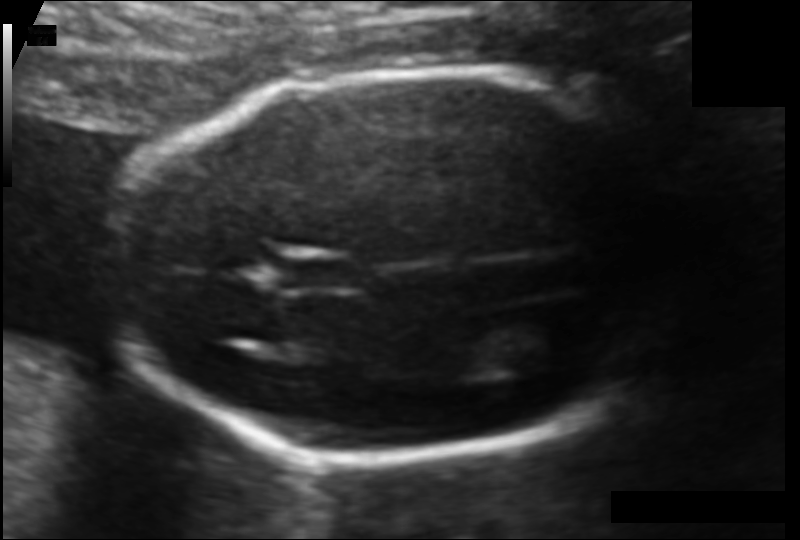
Fetal head ultrasound. Image width: 82.3 mm. Locate the lateral ventricle.

Lateral ventricle: [490,312,584,376]